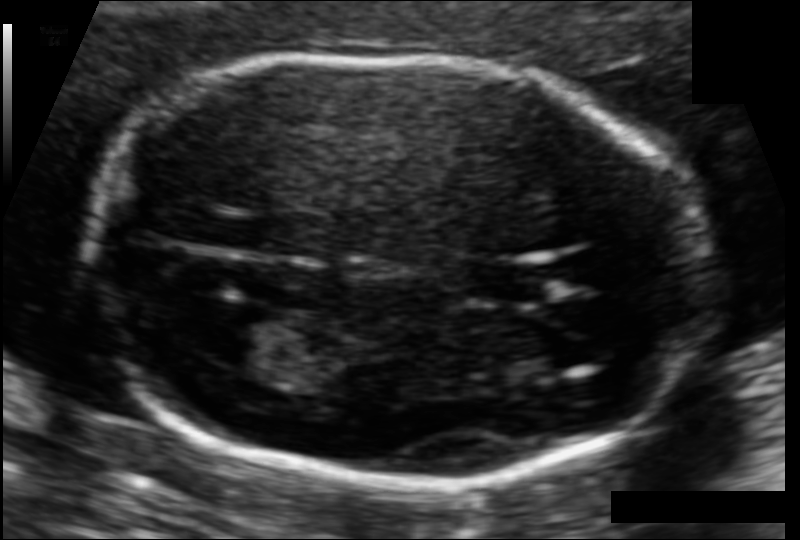
Fetal head ultrasound. Image width: 73.9 mm. Where is the cavum septum pellucidum?

CSP bounding box: [468,265,542,300]